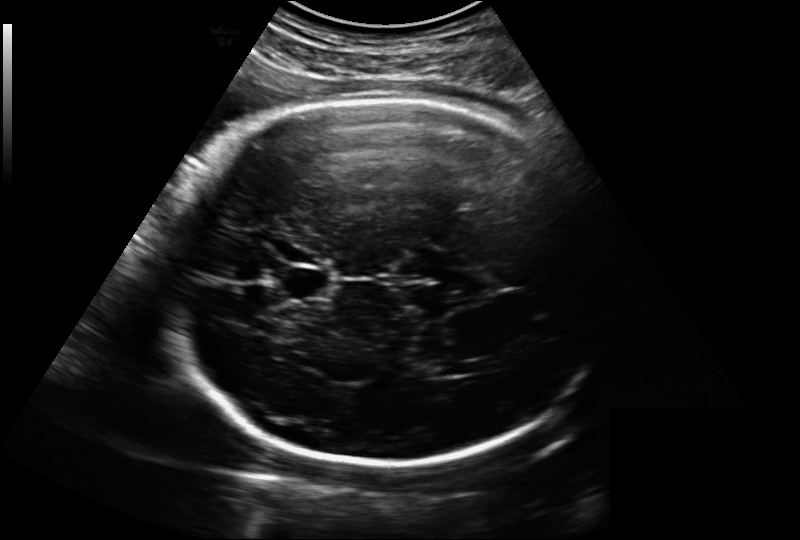
Fetal head ultrasound. Image width: 176.5 mm. Where is the lateral ventricle?

Lateral ventricle bounding box: [433,360,464,377]